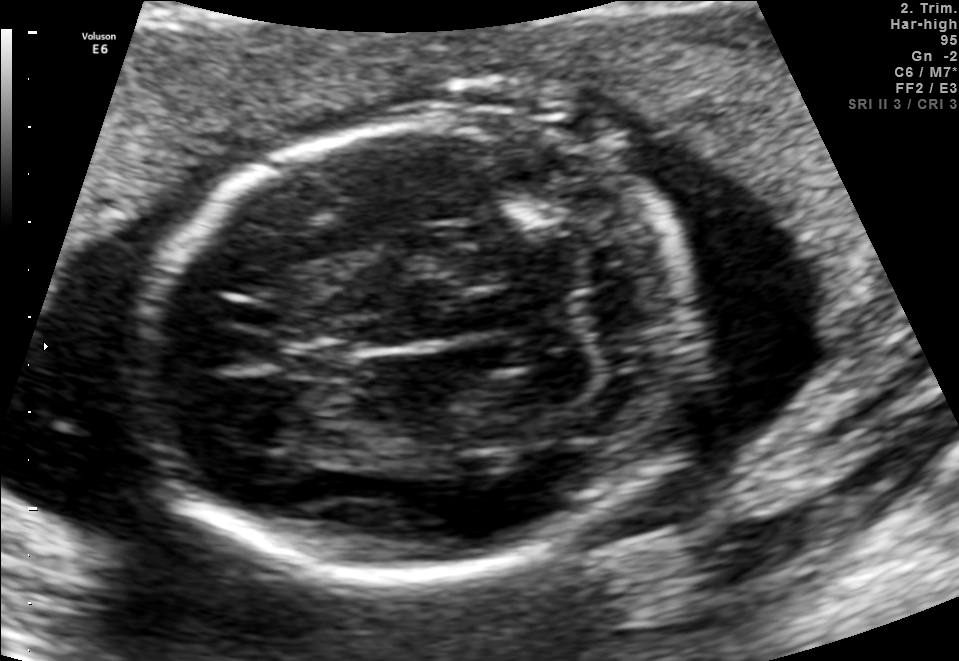
In this fetal brain, trans-cerebellum plane, give the bounding box of the cavum septum pellucidum.

[283,340,353,380]